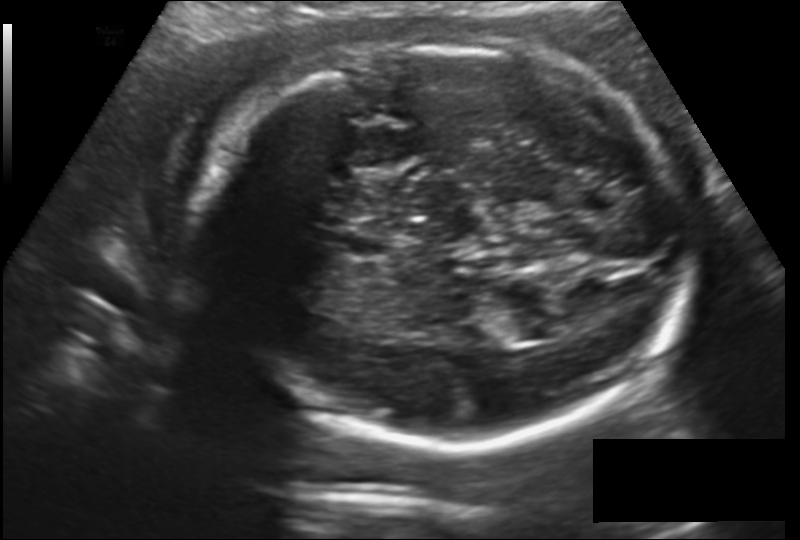
Estimate the fetal head circumference from this 2D ultrasound.

Head circumference: 257.6 mm (image width 142.0 mm).